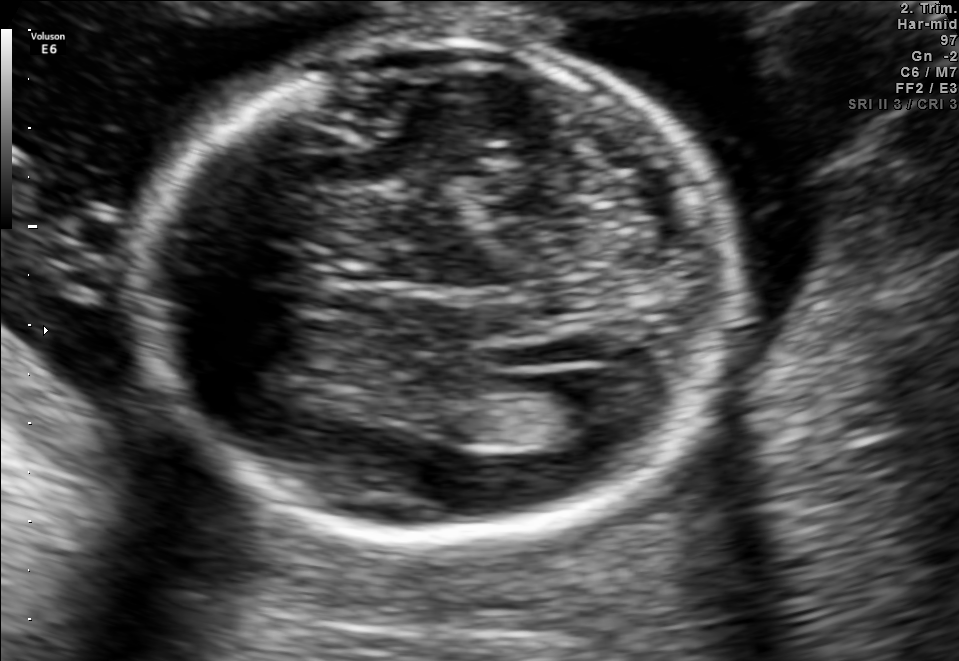
In this fetal brain, trans-ventricular plane, give the bounding box of the fetal head.

[124,27,753,548]